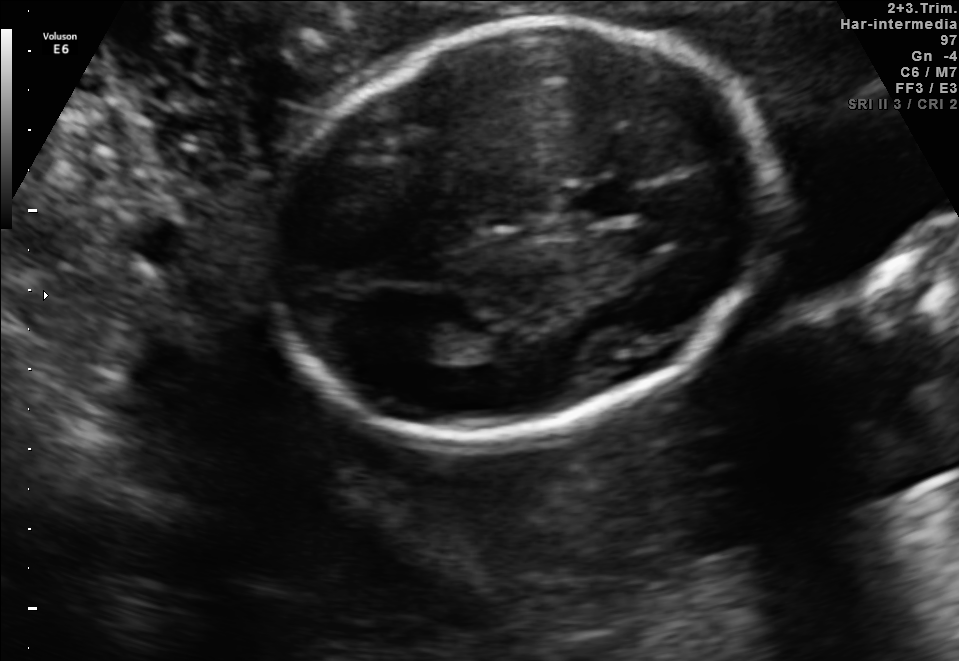
In this fetal brain, trans-thalamic plane, give the bounding box of the cavum septum pellucidum.

[568,176,640,226]